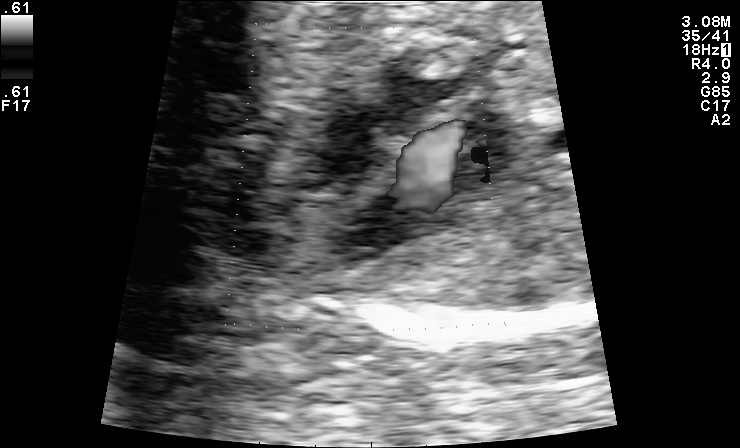
Identify the standard plane in this ultrasound image: fetal abdomen, fetal brain, fetal femur, fetal thorax, maternal cervix, or other. If it's fetal brain and one of the three standard brain planes (trans-thalamic, trans-cerebellum, trans-ventricular), name which.

Other